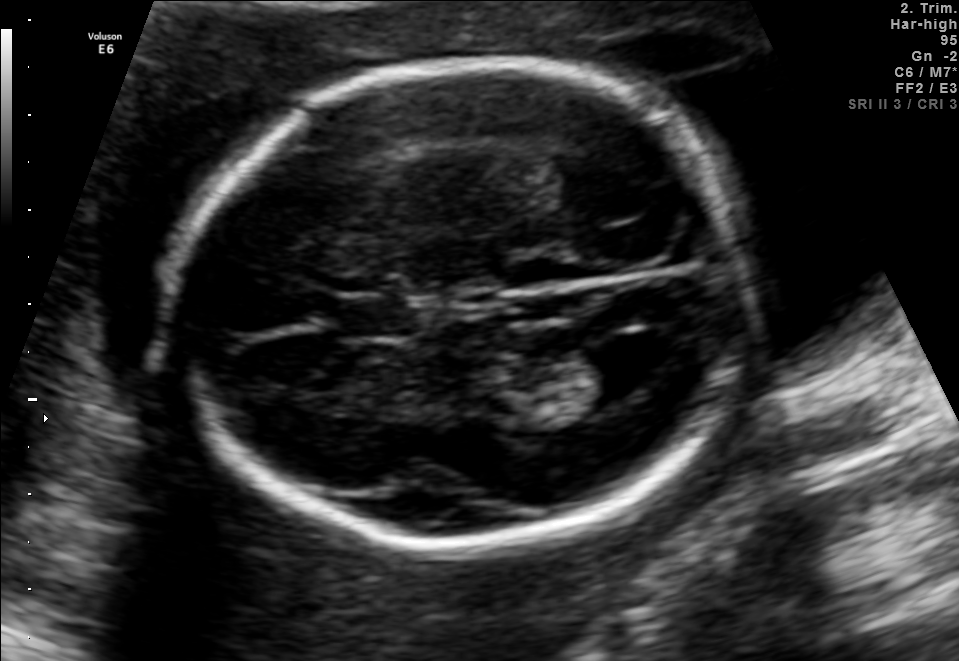
Identify the standard plane in this ultrasound image: fetal abdomen, fetal brain, fetal femur, fetal thorax, maternal cervix, or other. If it's fetal brain and one of the three standard brain planes (trans-thalamic, trans-cerebellum, trans-ventricular), name which.

Fetal brain (trans-ventricular plane)